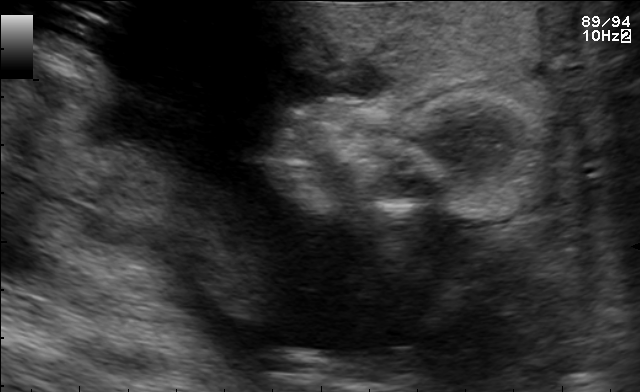
This is a 2D ultrasound frame. Does it show fetal abdomen, fetal brain, fetal femur, fetal thorax, maternal cervix, or other? If it's fetal brain and one of the three standard brain planes (trans-thalamic, trans-cerebellum, trans-ventricular), name which.

Other